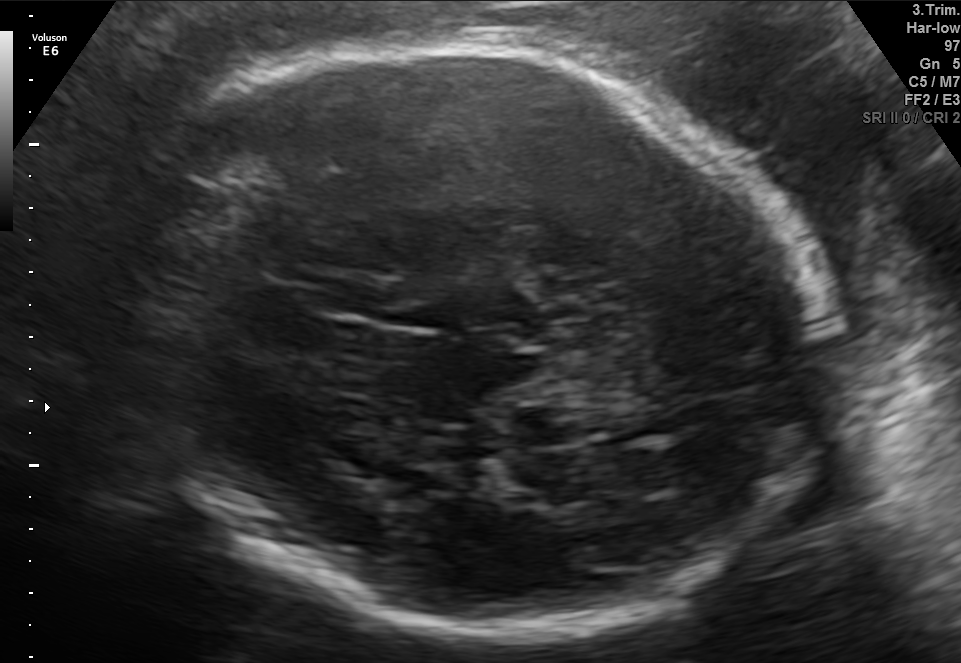
Fetal brain, trans-thalamic plane. Locate the fetal head.

Head: [121,40,832,635]